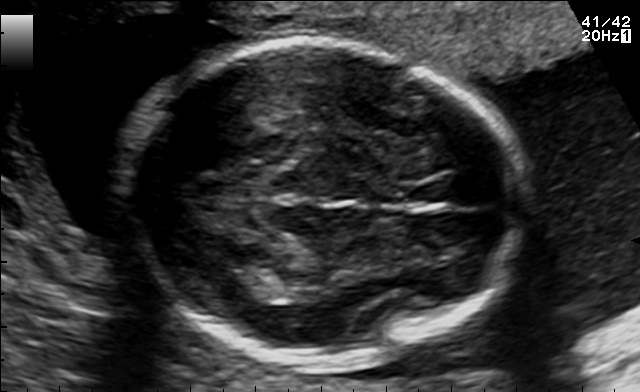
Fetal brain, trans-thalamic plane. Where is the fetal head?

Head bounding box: [119,44,524,362]